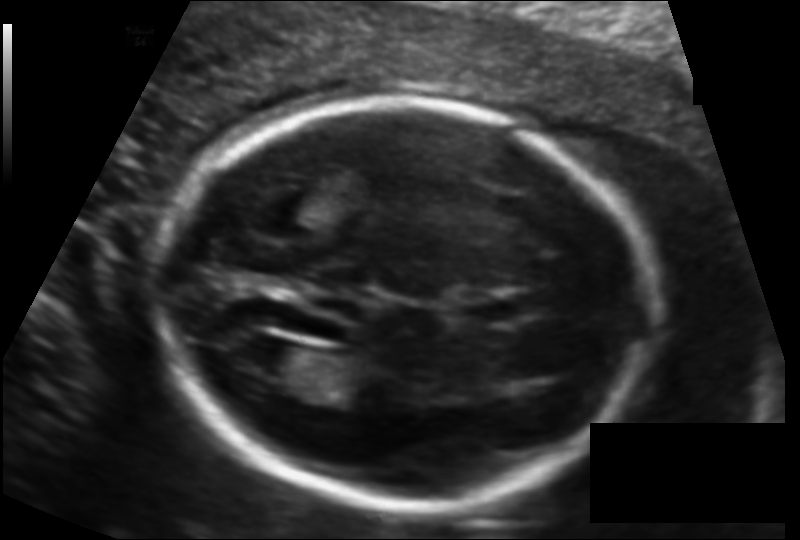
What is the fetal head circumference? Image width is 98.9 mm.

179.0 mm